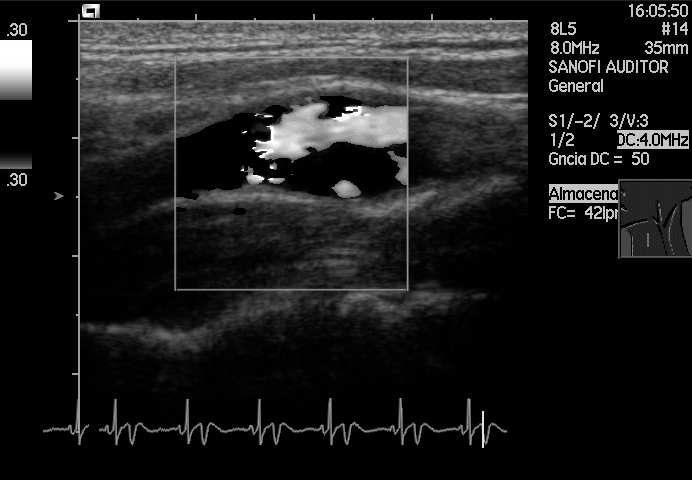
Which standard ultrasound plane is shown: fetal abdomen, fetal brain, fetal femur, fetal thorax, maternal cervix, or other? If it's fetal brain and one of the three standard brain planes (trans-thalamic, trans-cerebellum, trans-ventricular), name which.

Other